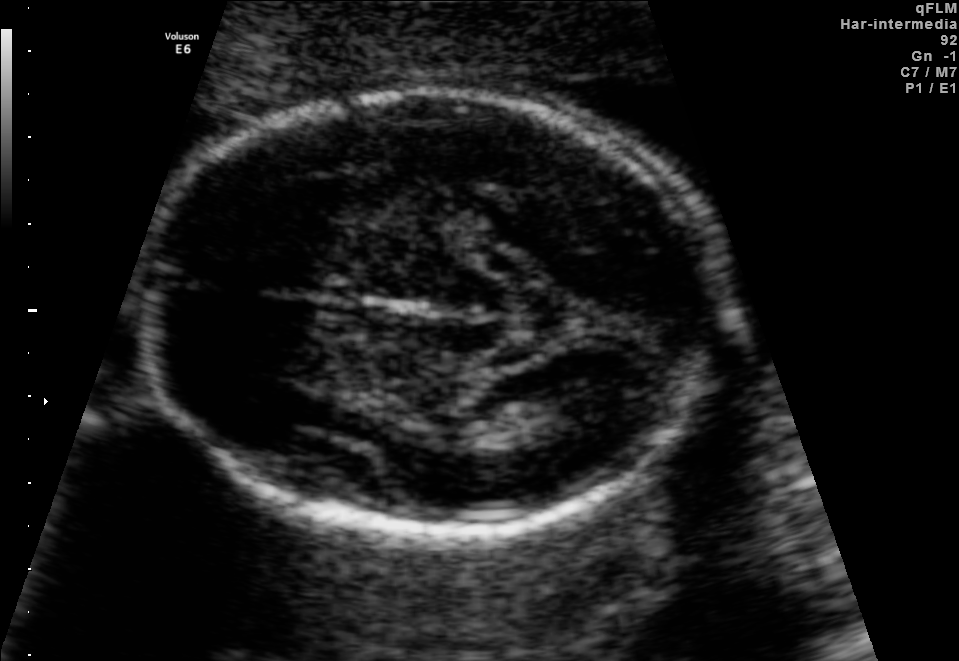
In this fetal brain, trans-thalamic plane, give the bounding box of the fetal head.

[144,91,715,528]